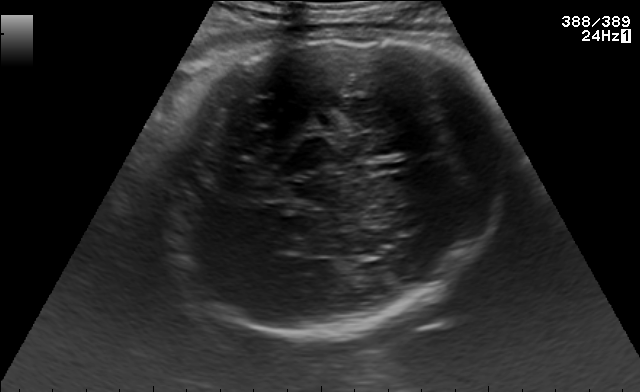
In this fetal brain, trans-thalamic plane, give bounding boxes for the head outline, cavum septum pellucidum (CSP), and lateral ventricle (LV), where visible.

Head: [152,28,508,336]